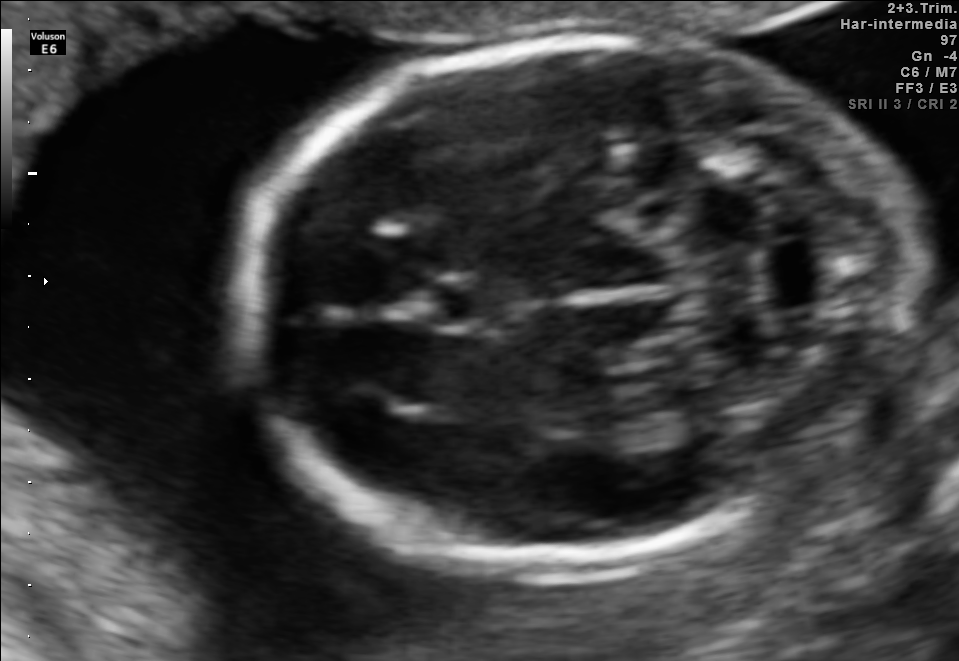
In this fetal brain, trans-cerebellum plane, give the bounding box of the cavum septum pellucidum.

[425,273,520,332]